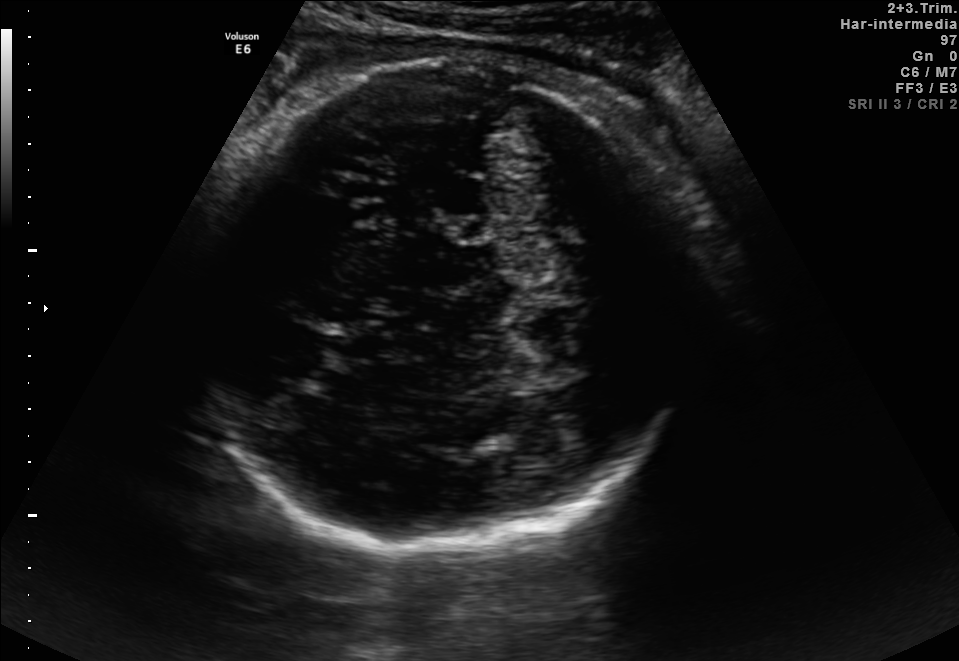
In this fetal brain, trans-thalamic plane, give the bounding box of the fetal head.

[198,57,701,558]